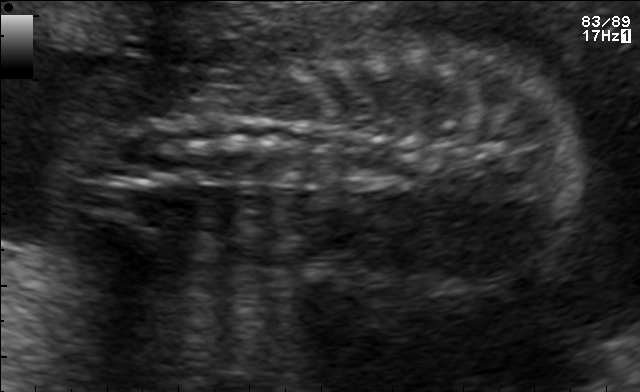
Which standard ultrasound plane is shown: fetal abdomen, fetal brain, fetal femur, fetal thorax, maternal cervix, or other? If it's fetal brain and one of the three standard brain planes (trans-thalamic, trans-cerebellum, trans-ventricular), name which.

Other